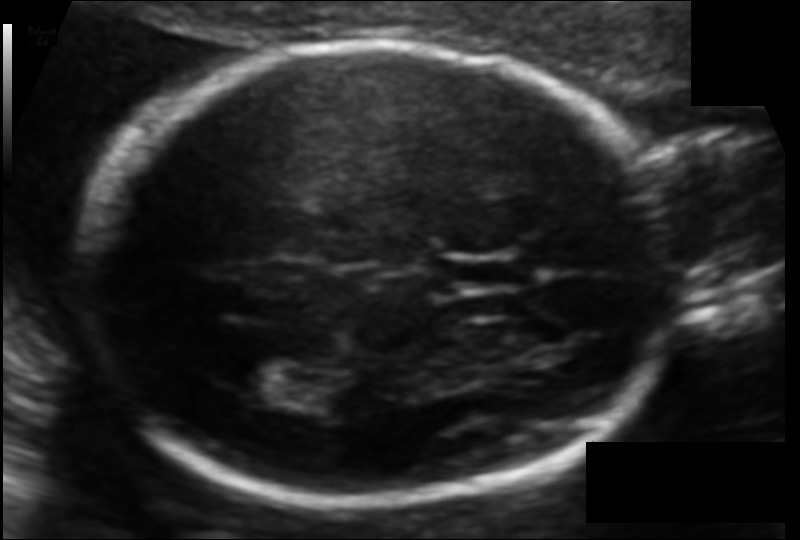
In this fetal head ultrasound, give bounding boxes for the head outline, cavum septum pellucidum (CSP), and lateral ventricle (LV), where visible. Image width: 83.2 mm.

Head: [82,42,685,502]
CSP: [434,253,527,290]
Lateral ventricle: [225,344,304,401]